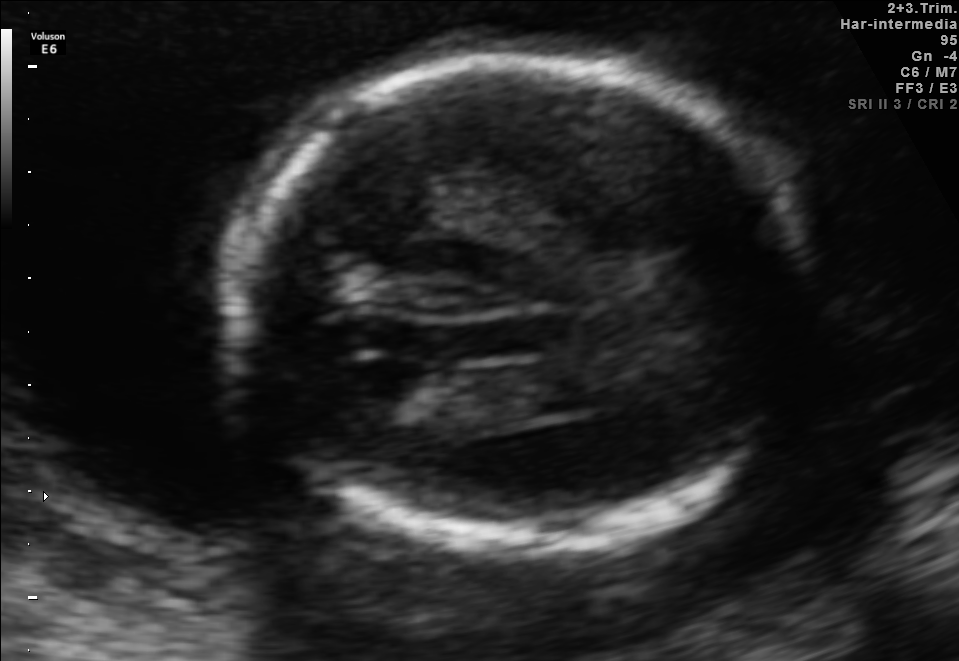
Fetal brain, trans-ventricular plane. Give [x1,y1,x2,y2] bounding boxes for each visible structure among: fetal head, CSP, LV.

Head: [213,50,830,559]